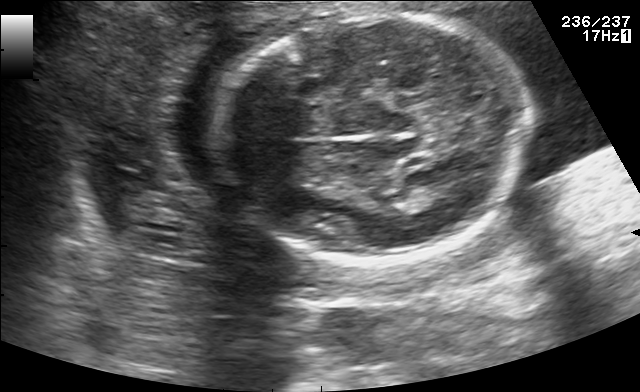
Fetal brain, trans-thalamic plane. Locate the fetal head and, if visible, the cavum septum pellucidum (CSP) and lateral ventricle (LV). Give bounding boxes as [x1,y1,x2,y2].

Head: [214,10,532,263]
Lateral ventricle: [404,171,463,214]